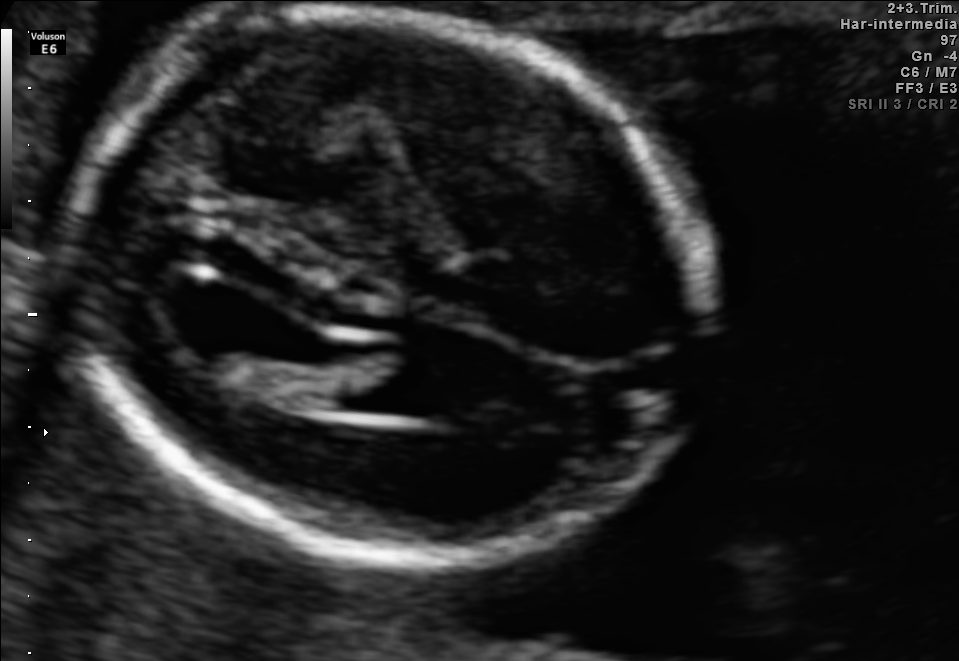
Fetal brain, trans-ventricular plane. Where is the fetal head?

Head bounding box: [54,4,729,577]